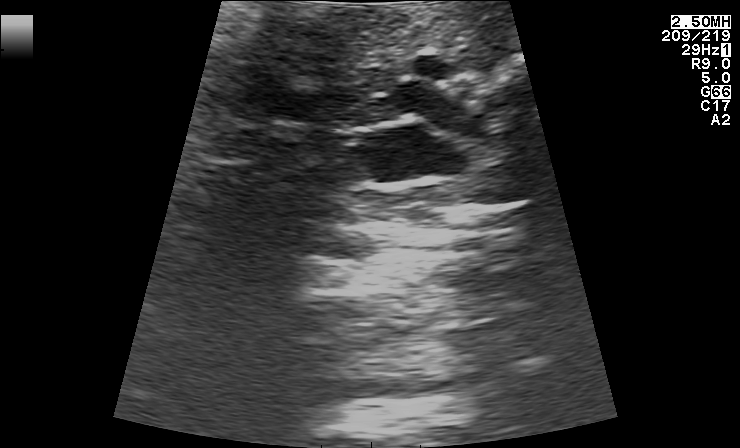
Which standard ultrasound plane is shown: fetal abdomen, fetal brain, fetal femur, fetal thorax, maternal cervix, or other? If it's fetal brain and one of the three standard brain planes (trans-thalamic, trans-cerebellum, trans-ventricular), name which.

Other